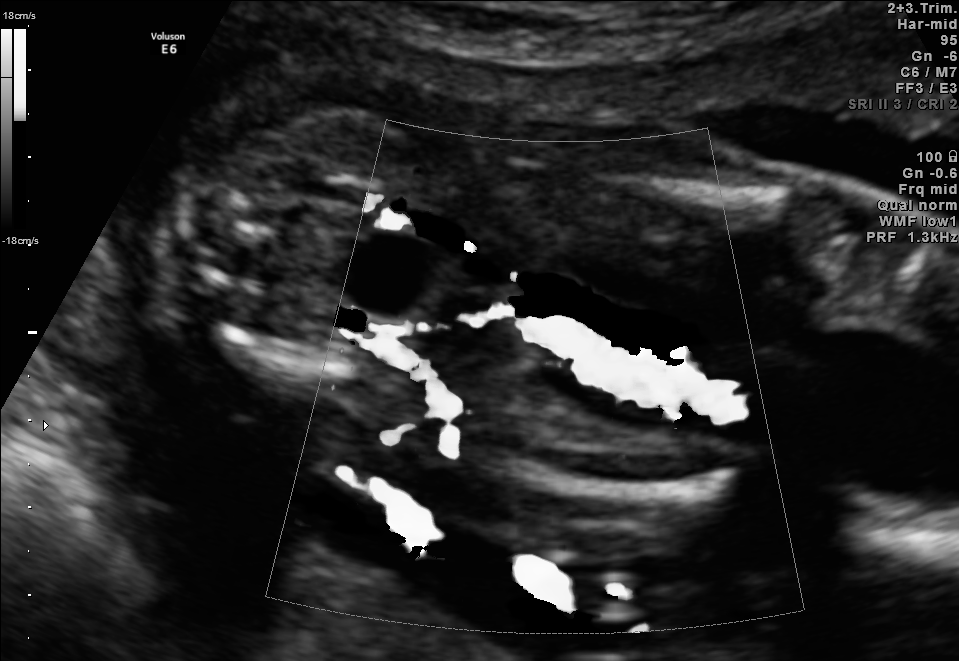
Which standard ultrasound plane is shown: fetal abdomen, fetal brain, fetal femur, fetal thorax, maternal cervix, or other? If it's fetal brain and one of the three standard brain planes (trans-thalamic, trans-cerebellum, trans-ventricular), name which.

Other